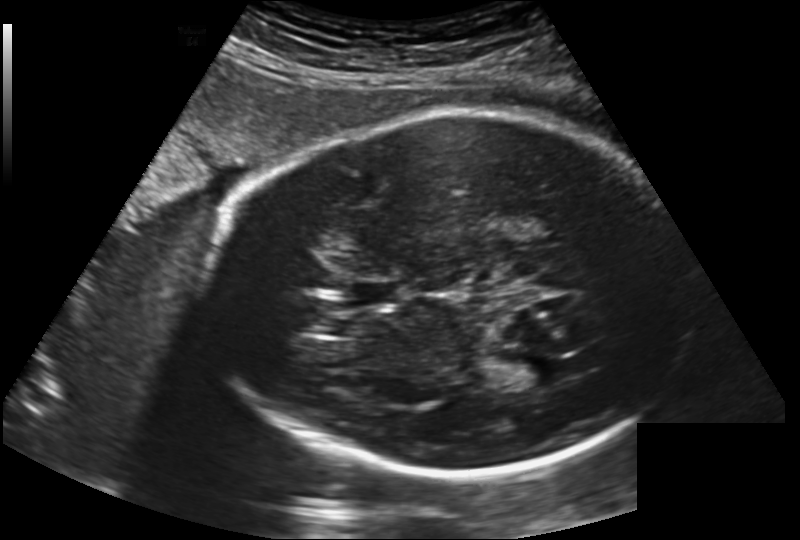
Fetal head ultrasound. Image width: 161.7 mm. Where is the fetal head?

Head bounding box: [207,111,685,476]